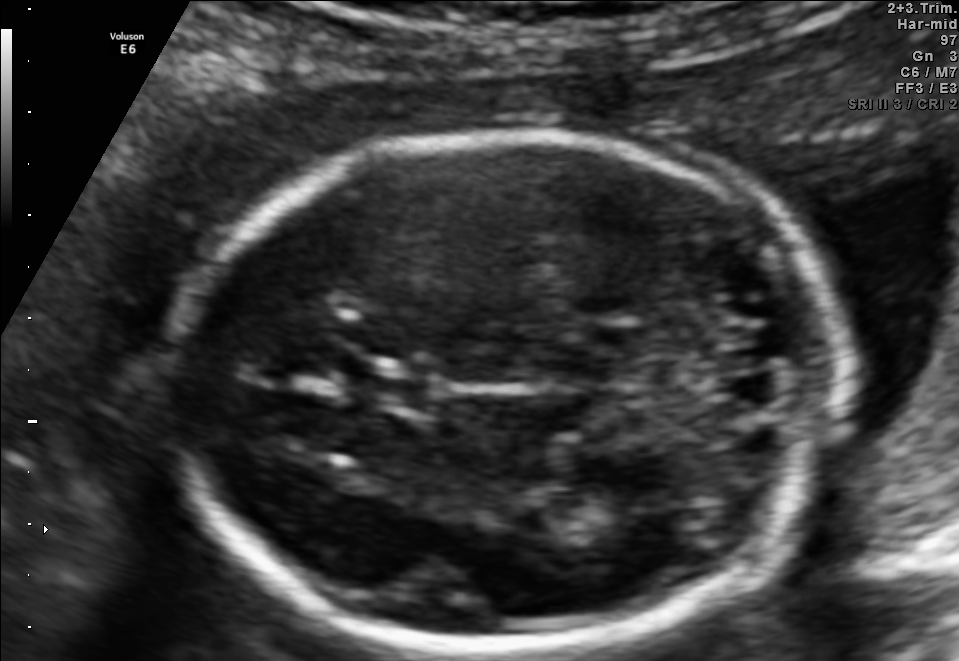
Fetal brain, trans-thalamic plane. Give [x1,y1,x2,y2] bounding boxes for each visible structure among: fetal head, CSP, LV.

Head: [168,135,849,648]
CSP: [353,366,438,413]